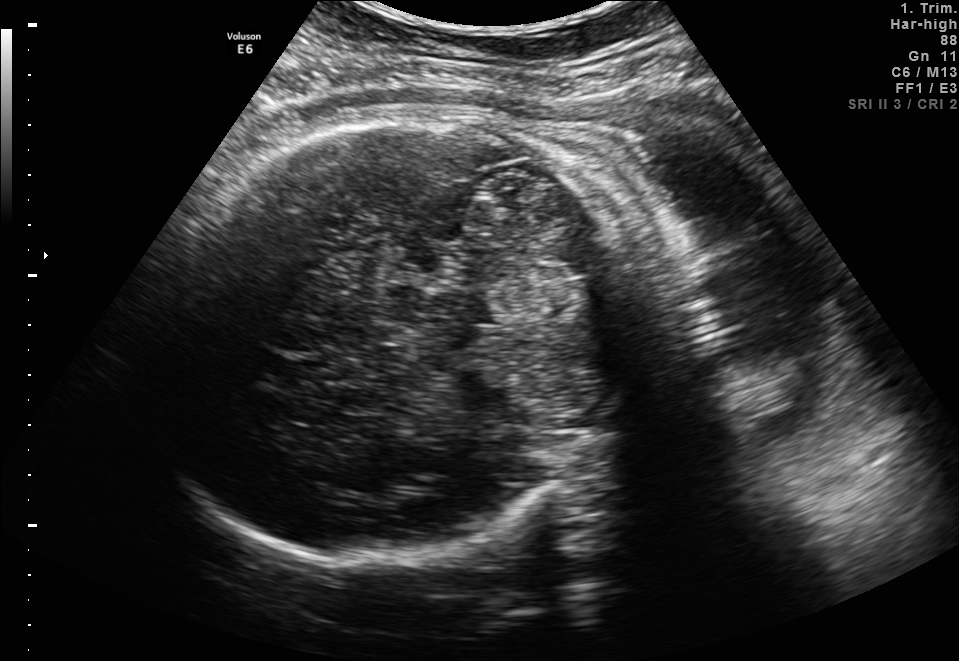
Identify the standard plane in this ultrasound image: fetal abdomen, fetal brain, fetal femur, fetal thorax, maternal cervix, or other. If it's fetal brain and one of the three standard brain planes (trans-thalamic, trans-cerebellum, trans-ventricular), name which.

Fetal brain (trans-thalamic plane)